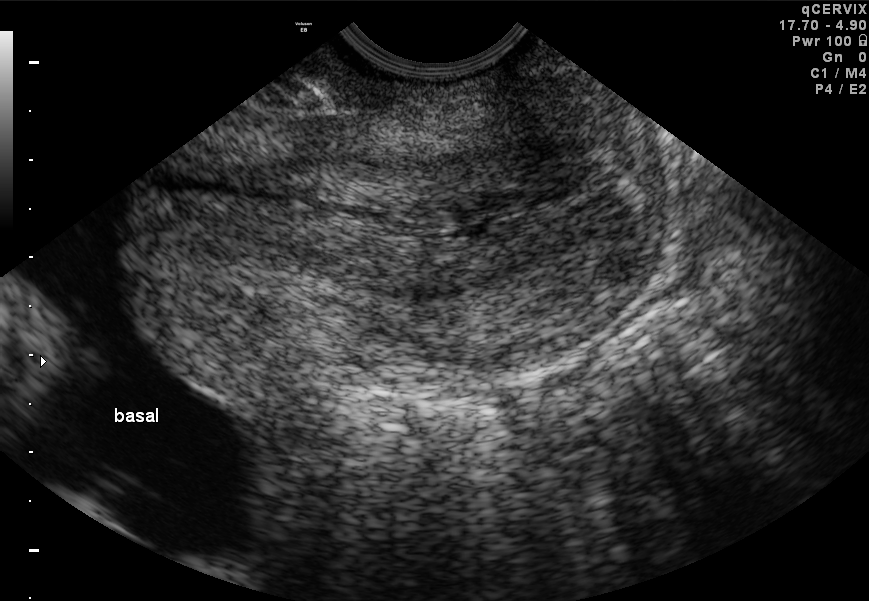
Classify this ultrasound image as one of these — fetal abdomen, fetal brain, fetal femur, fetal thorax, maternal cervix, or other. If it's fetal brain and one of the three standard brain planes (trans-thalamic, trans-cerebellum, trans-ventricular), name which.

Maternal cervix